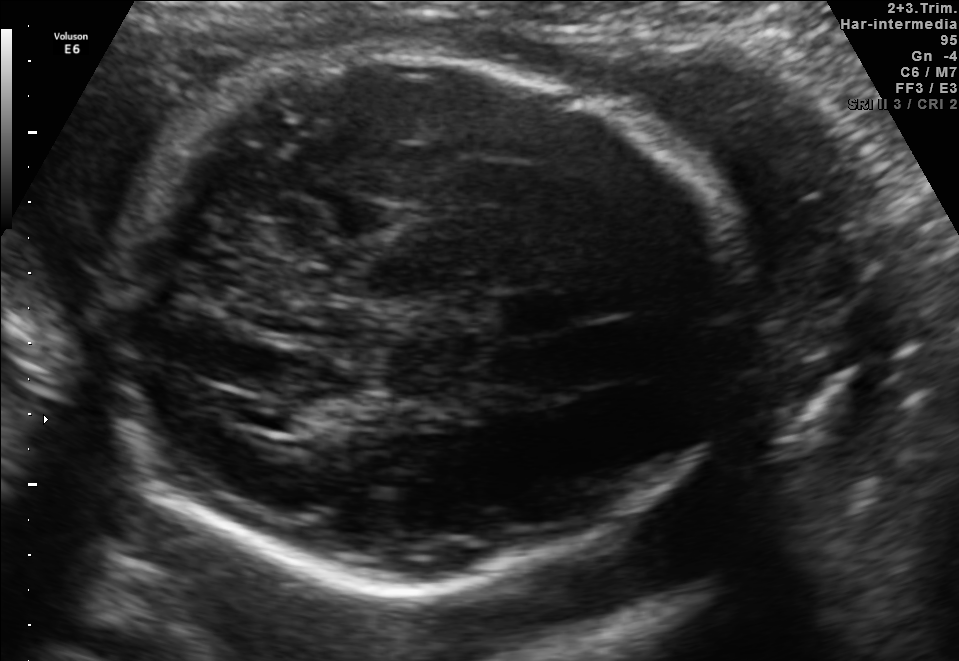
Classify this ultrasound image as one of these — fetal abdomen, fetal brain, fetal femur, fetal thorax, maternal cervix, or other. If it's fetal brain and one of the three standard brain planes (trans-thalamic, trans-cerebellum, trans-ventricular), name which.

Fetal brain (trans-thalamic plane)